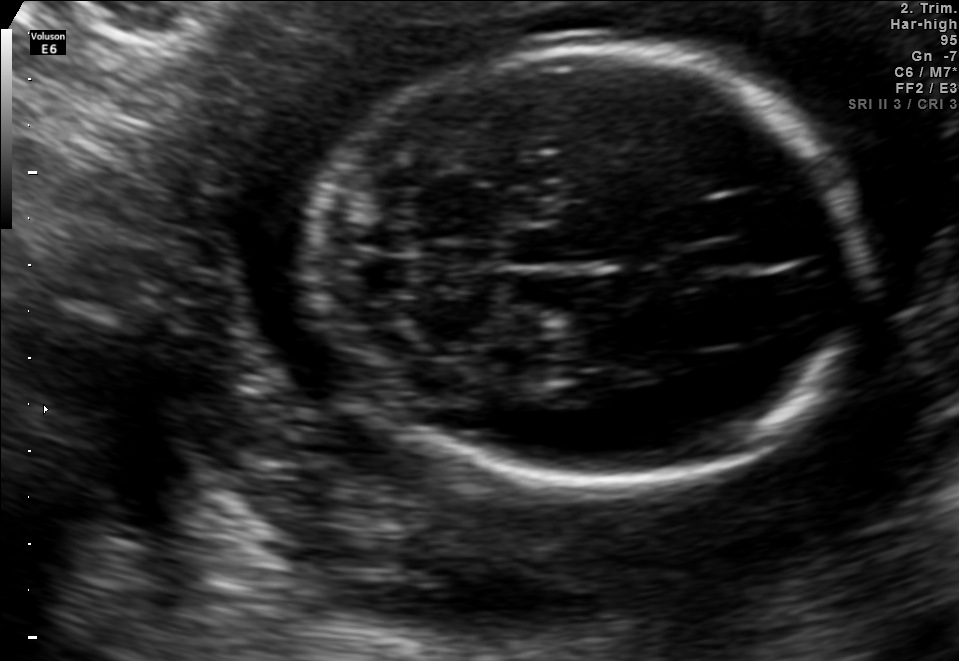
Fetal brain, trans-cerebellum plane. Locate the fetal head and, if visible, the cavum septum pellucidum (CSP) and lateral ventricle (LV). Give bounding boxes as [x1,y1,x2,y2].

Head: [312,49,855,482]